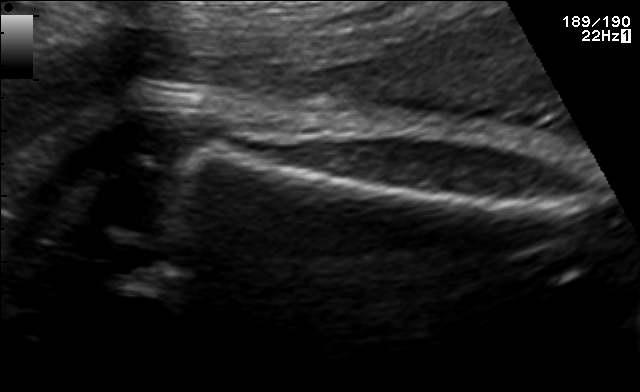
Which standard ultrasound plane is shown: fetal abdomen, fetal brain, fetal femur, fetal thorax, maternal cervix, or other? If it's fetal brain and one of the three standard brain planes (trans-thalamic, trans-cerebellum, trans-ventricular), name which.

Fetal femur